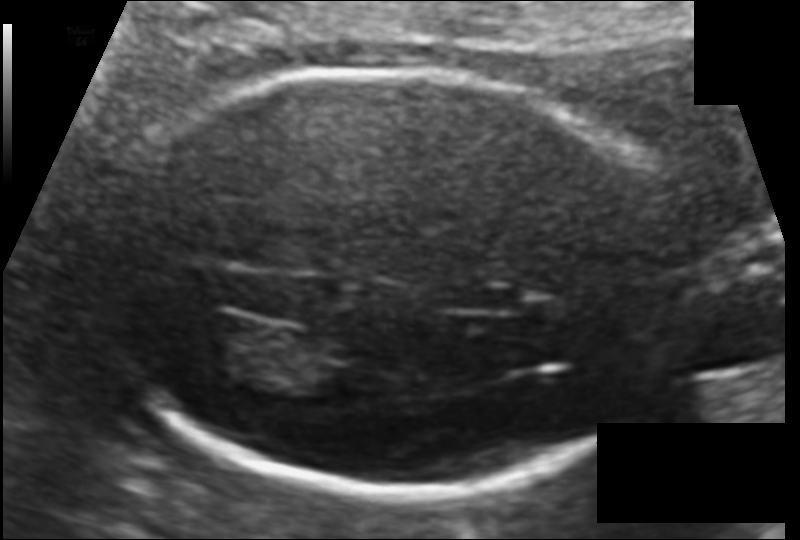
In this fetal head ultrasound, give the bounding box of the fetal head. Image width: 82.9 mm.

[103,73,687,490]